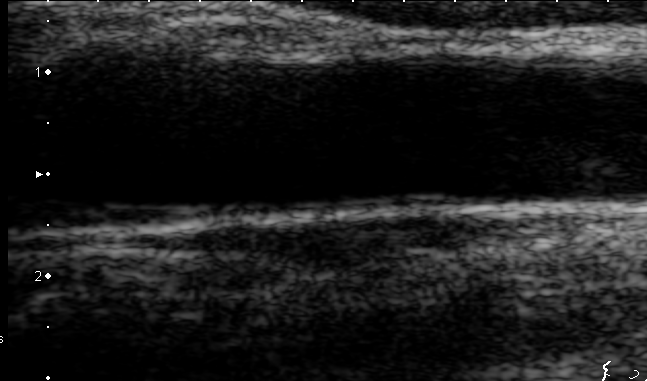
Classify this ultrasound image as one of these — fetal abdomen, fetal brain, fetal femur, fetal thorax, maternal cervix, or other. If it's fetal brain and one of the three standard brain planes (trans-thalamic, trans-cerebellum, trans-ventricular), name which.

Other